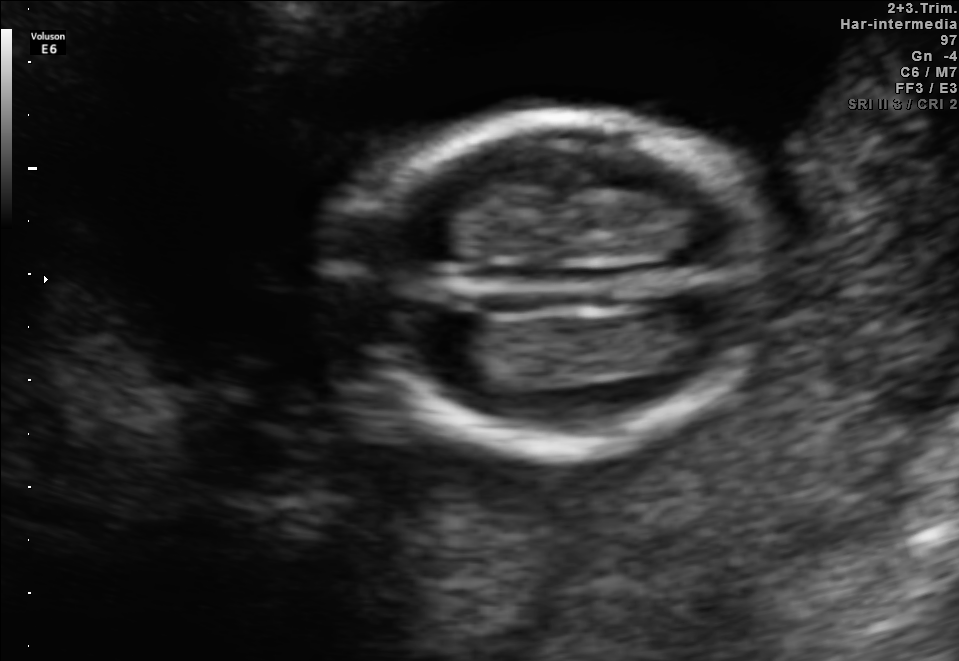
Fetal brain, trans-thalamic plane. Locate the fetal head.

Head: [331,111,778,450]